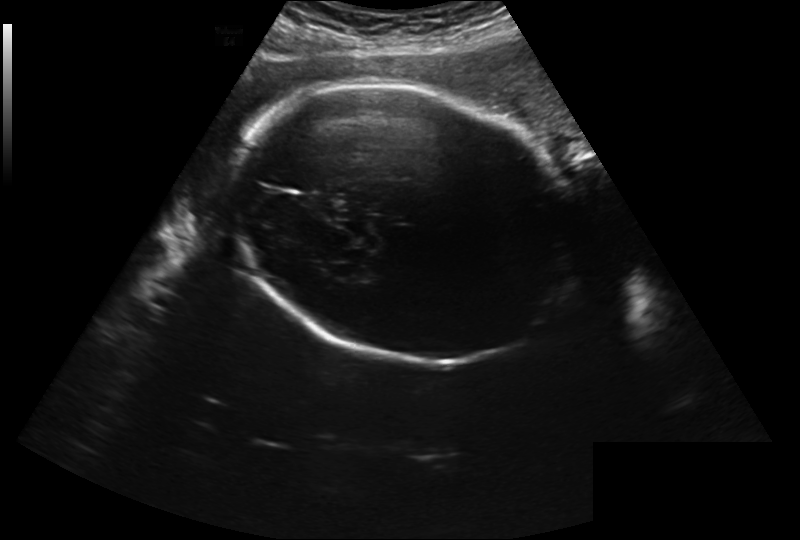
In this fetal head ultrasound, give the bounding box of the fetal head. Image width: 223.8 mm.

[231,84,577,361]